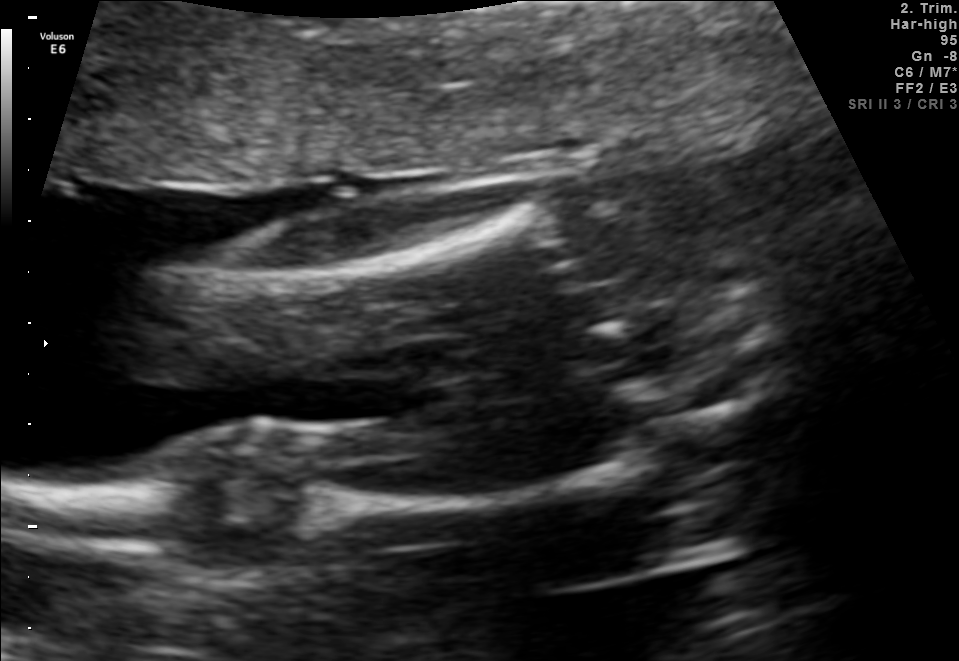
This is a 2D ultrasound frame. Does it show fetal abdomen, fetal brain, fetal femur, fetal thorax, maternal cervix, or other? If it's fetal brain and one of the three standard brain planes (trans-thalamic, trans-cerebellum, trans-ventricular), name which.

Fetal femur